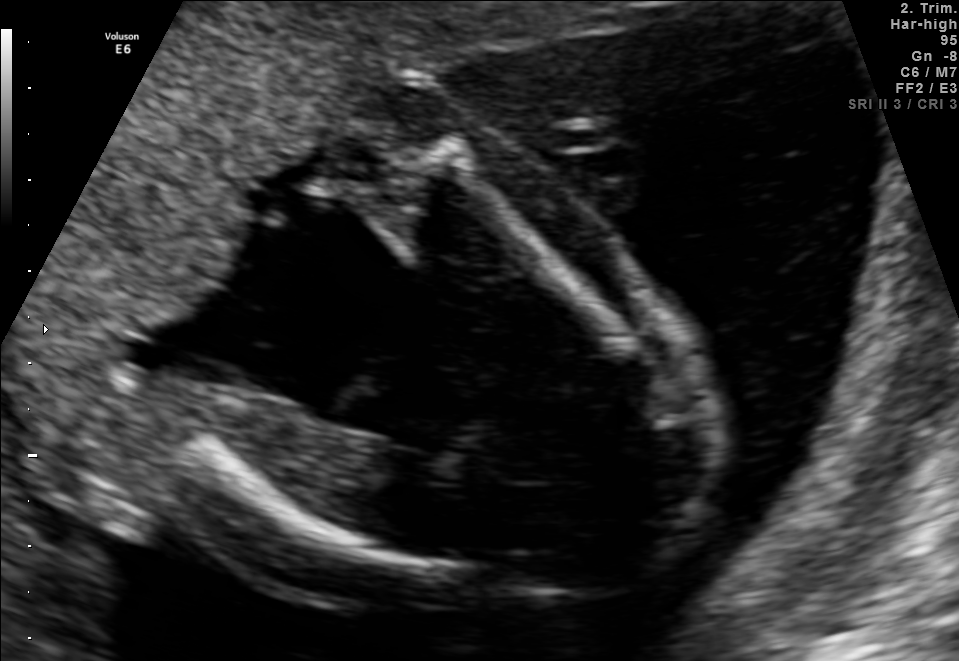
This is a 2D ultrasound frame. Does it show fetal abdomen, fetal brain, fetal femur, fetal thorax, maternal cervix, or other? If it's fetal brain and one of the three standard brain planes (trans-thalamic, trans-cerebellum, trans-ventricular), name which.

Fetal femur